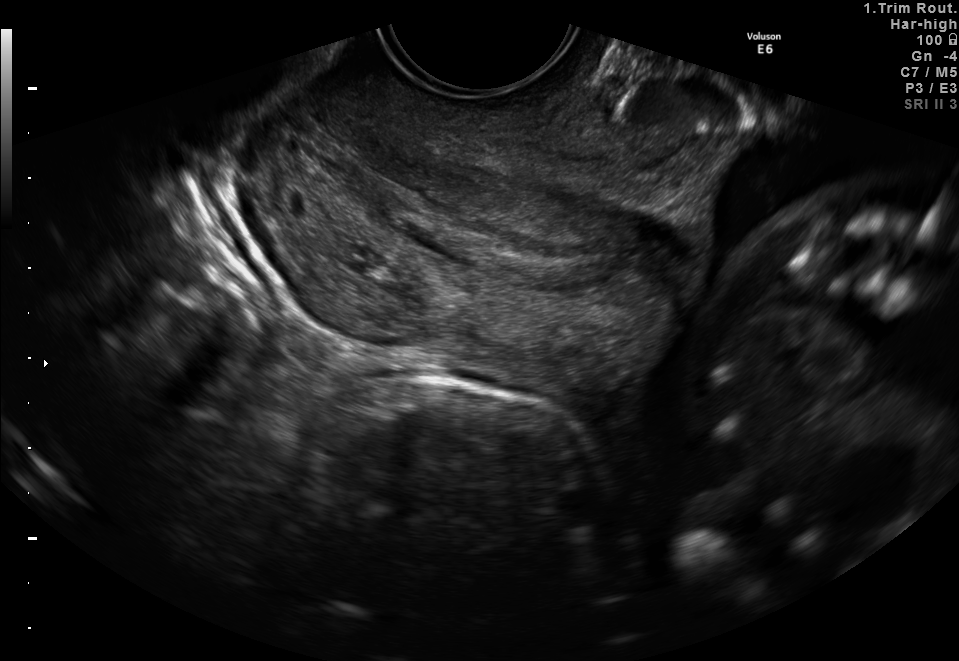
This is a 2D ultrasound frame. Does it show fetal abdomen, fetal brain, fetal femur, fetal thorax, maternal cervix, or other? If it's fetal brain and one of the three standard brain planes (trans-thalamic, trans-cerebellum, trans-ventricular), name which.

Maternal cervix